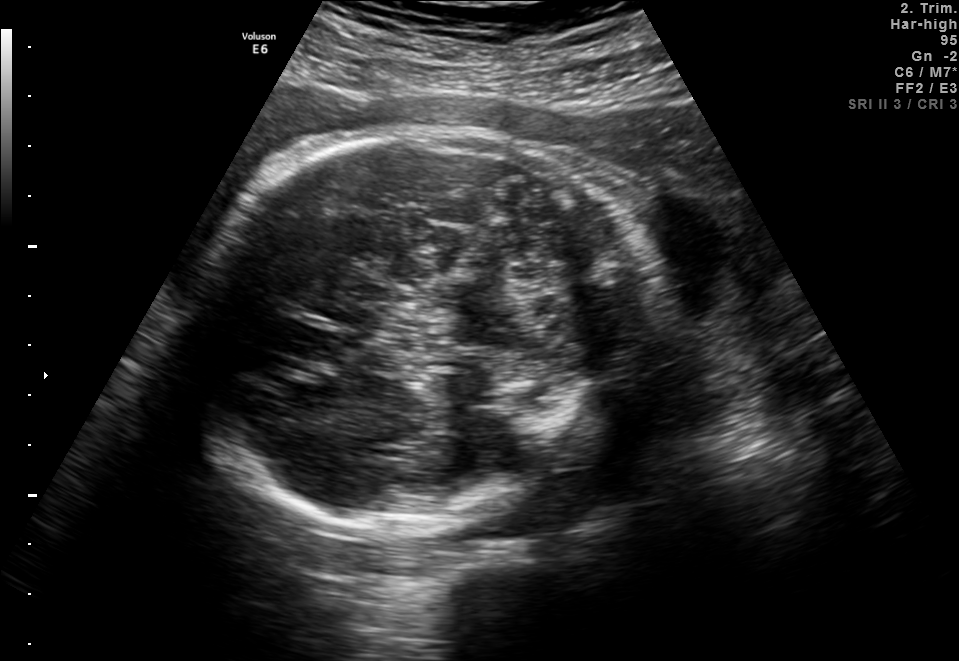
Fetal brain, trans-thalamic plane. Locate the fetal head and, if visible, the cavum septum pellucidum (CSP) and lateral ventricle (LV). Give bounding boxes as [x1,y1,x2,y2].

Head: [192,130,657,535]